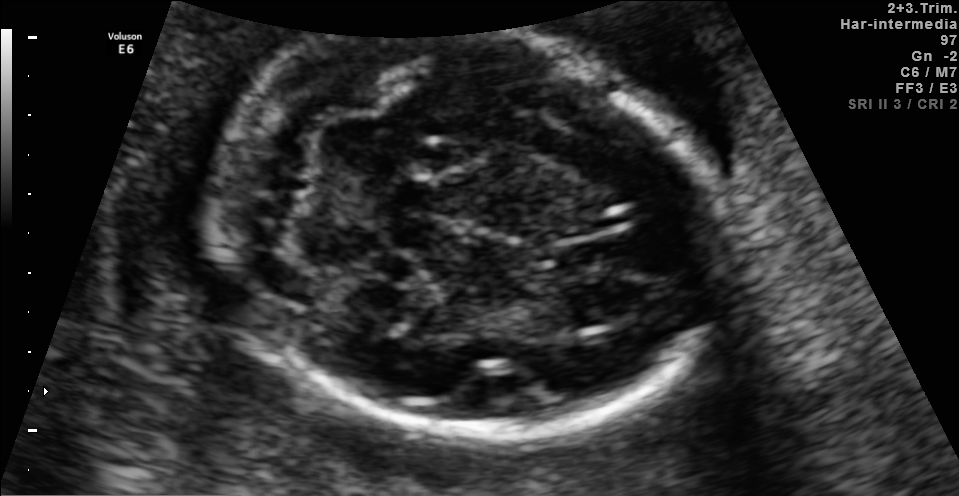
Fetal brain, trans-cerebellum plane. Locate the fetal head and, if visible, the cavum septum pellucidum (CSP) and lateral ventricle (LV). Give bounding boxes as [x1,y1,x2,y2].

Head: [214,11,723,438]